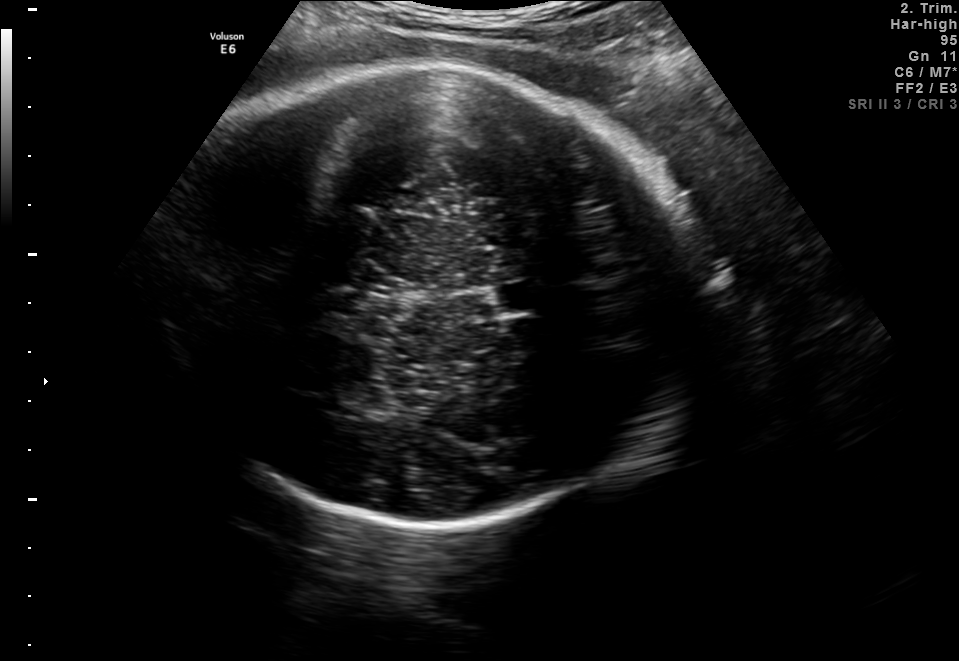
In this fetal brain, trans-thalamic plane, give the bounding box of the fetal head.

[155,66,702,527]